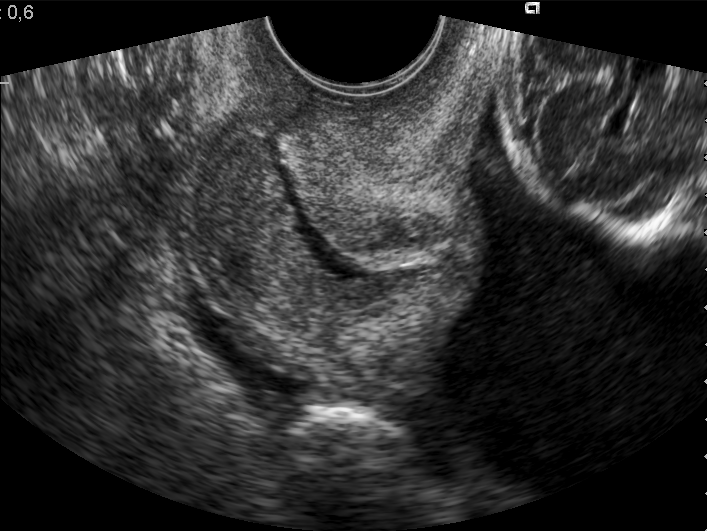
This is a 2D ultrasound frame. Does it show fetal abdomen, fetal brain, fetal femur, fetal thorax, maternal cervix, or other? If it's fetal brain and one of the three standard brain planes (trans-thalamic, trans-cerebellum, trans-ventricular), name which.

Maternal cervix